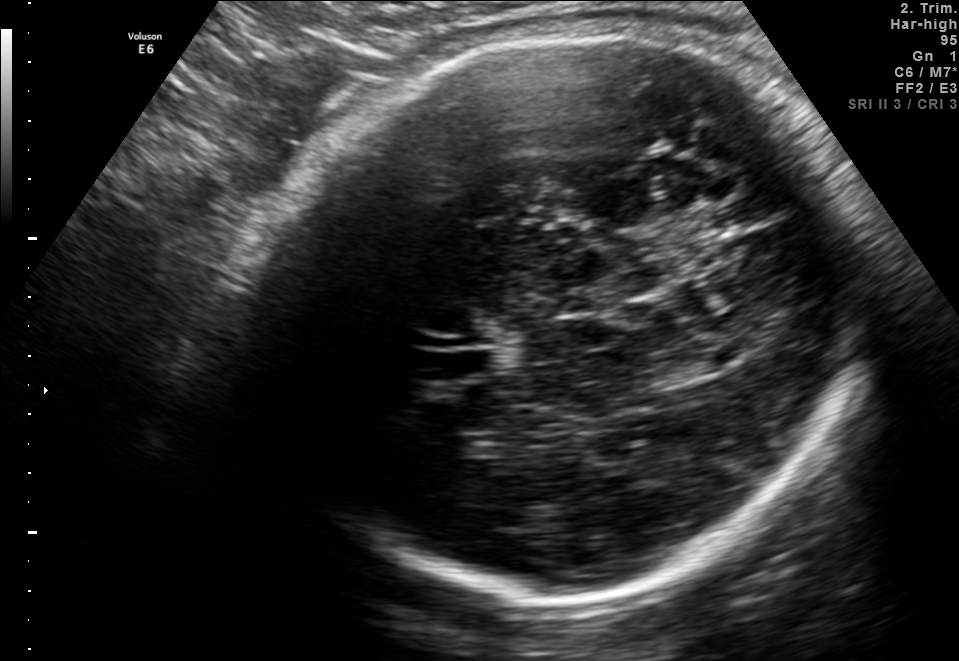
Fetal brain, trans-thalamic plane. Locate the lateral ventricle.

Lateral ventricle: [670,348,723,383]